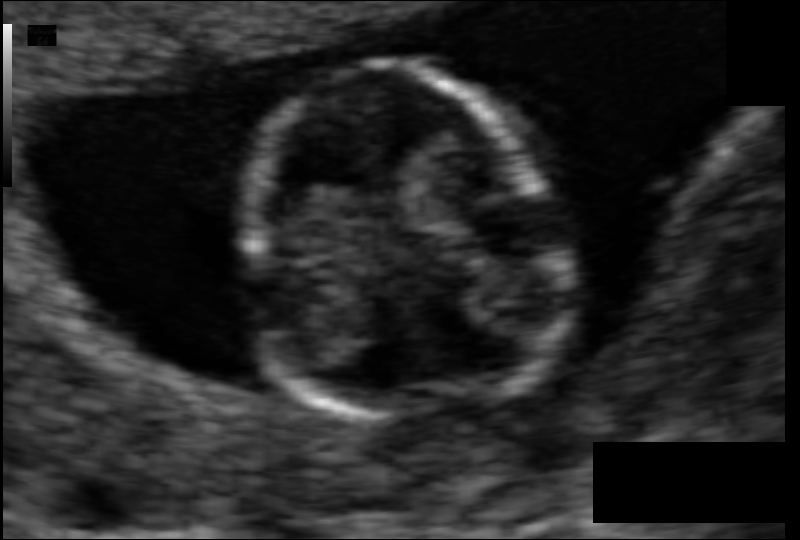
Fetal head ultrasound. Image width: 49.5 mm. Locate the fetal head.

Head: [240,65,561,416]